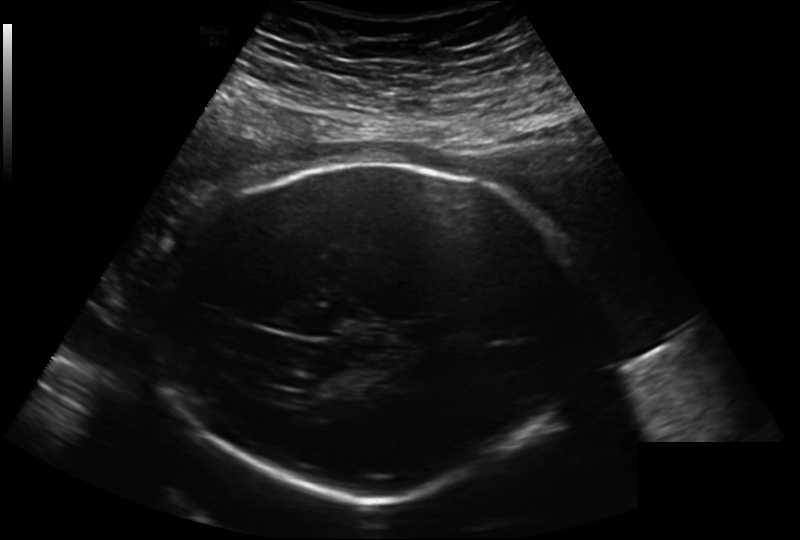
Fetal head ultrasound. Image width: 192.6 mm. Locate the fetal head and, if visible, the cavum septum pellucidum (CSP) and lateral ventricle (LV). Give bounding boxes as [x1,y1,x2,y2].

Head: [159,163,582,498]